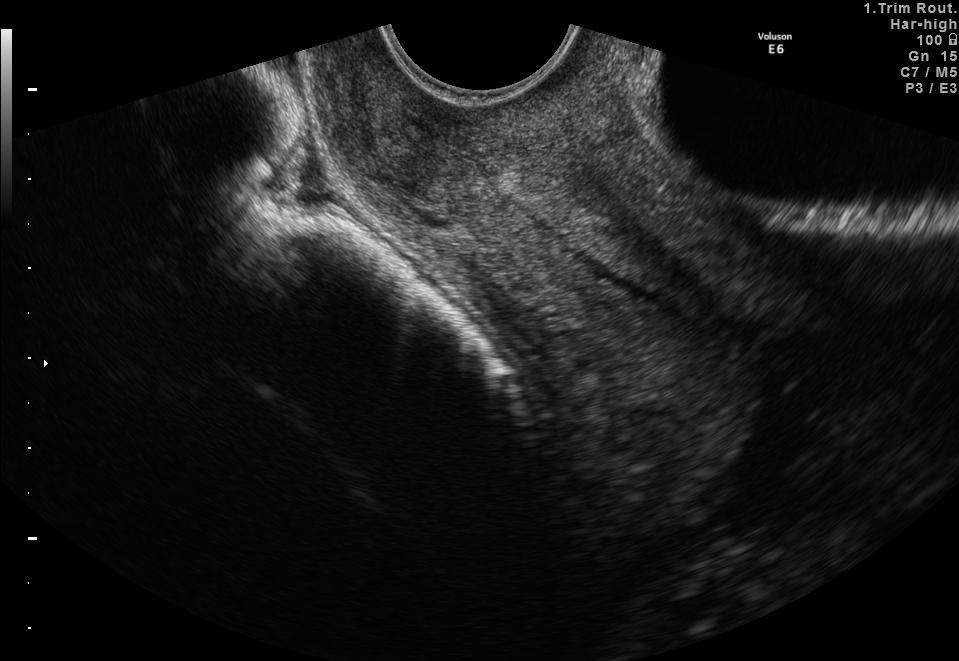
This is a 2D ultrasound frame. Does it show fetal abdomen, fetal brain, fetal femur, fetal thorax, maternal cervix, or other? If it's fetal brain and one of the three standard brain planes (trans-thalamic, trans-cerebellum, trans-ventricular), name which.

Maternal cervix